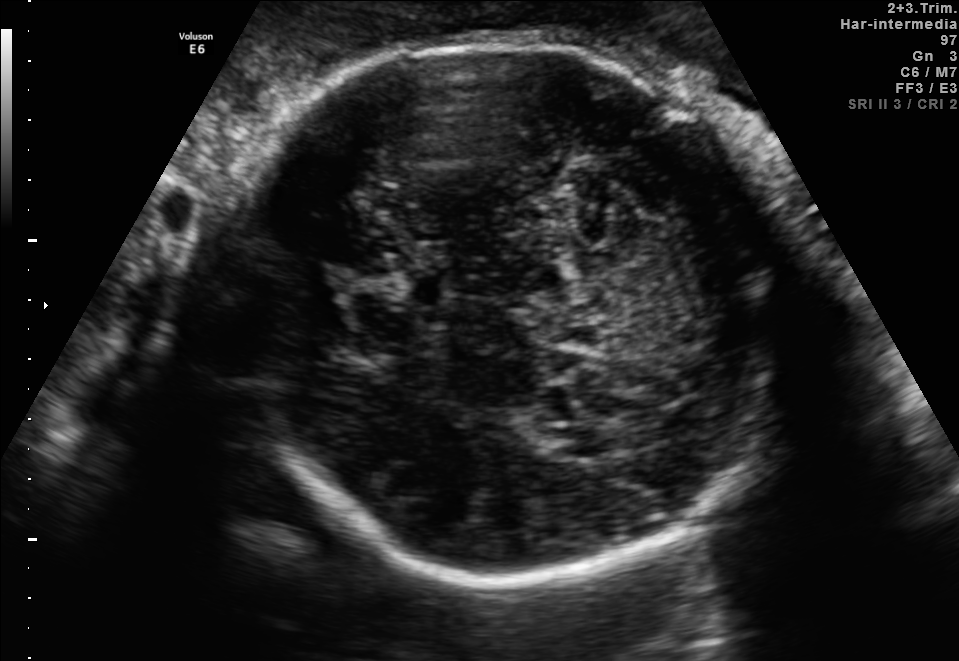
Fetal brain, trans-thalamic plane. Locate the fetal head.

Head: [218,31,765,570]